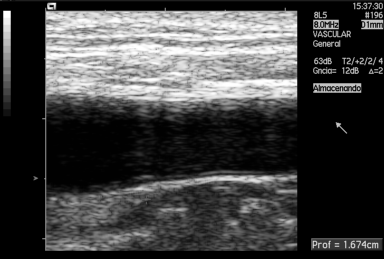
Identify the standard plane in this ultrasound image: fetal abdomen, fetal brain, fetal femur, fetal thorax, maternal cervix, or other. If it's fetal brain and one of the three standard brain planes (trans-thalamic, trans-cerebellum, trans-ventricular), name which.

Other